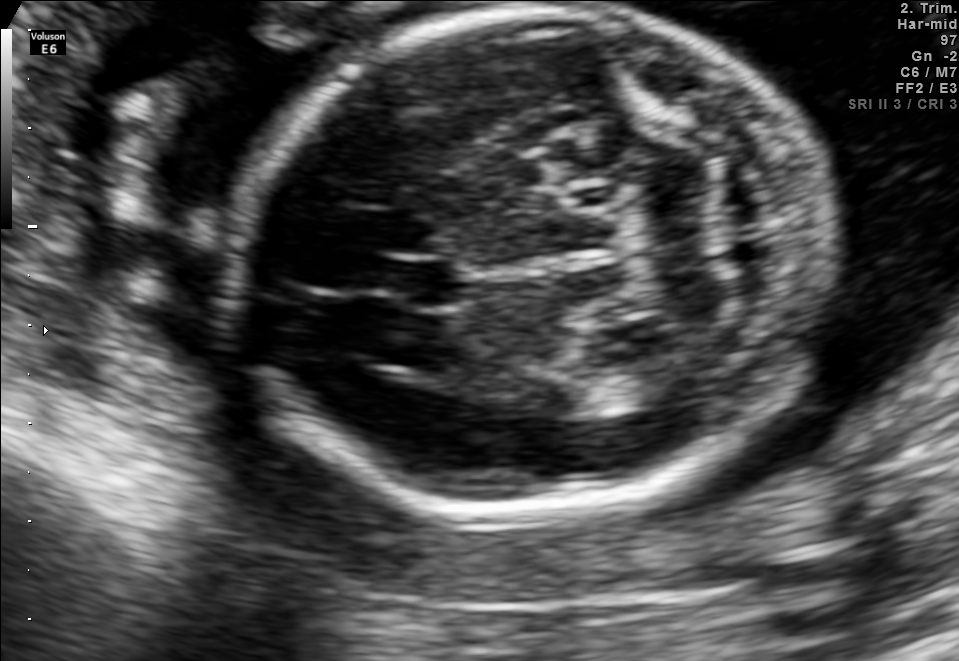
Fetal brain, trans-cerebellum plane. Locate the fetal head and, if visible, the cavum septum pellucidum (CSP) and lateral ventricle (LV). Give bounding boxes as [x1,y1,x2,y2].

Head: [236,10,833,515]
CSP: [392,253,463,313]